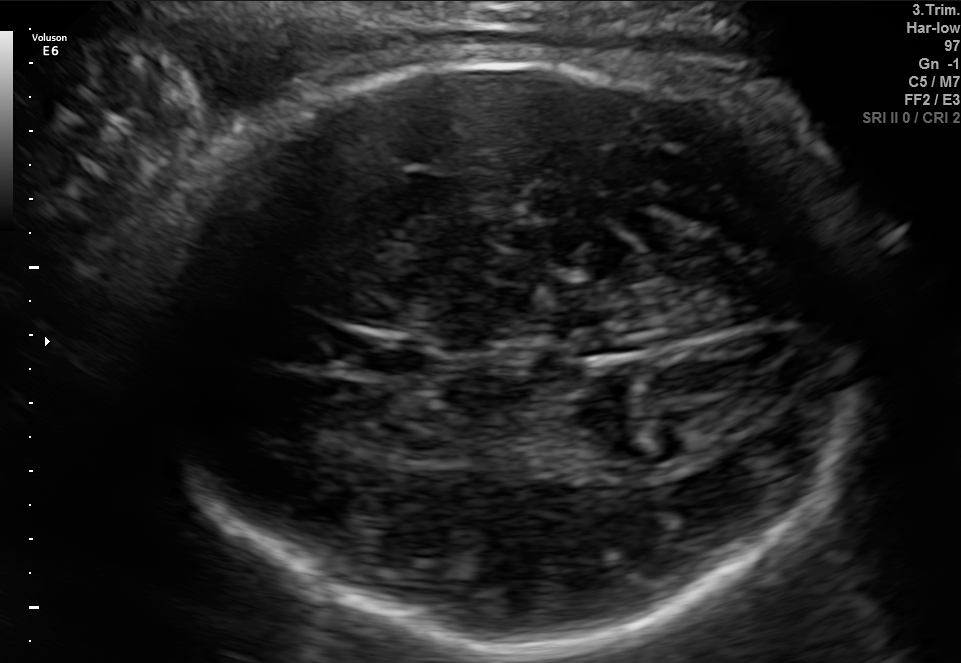
Fetal brain, trans-thalamic plane. Locate the cavum septum pellucidum.

CSP: [334,329,431,385]